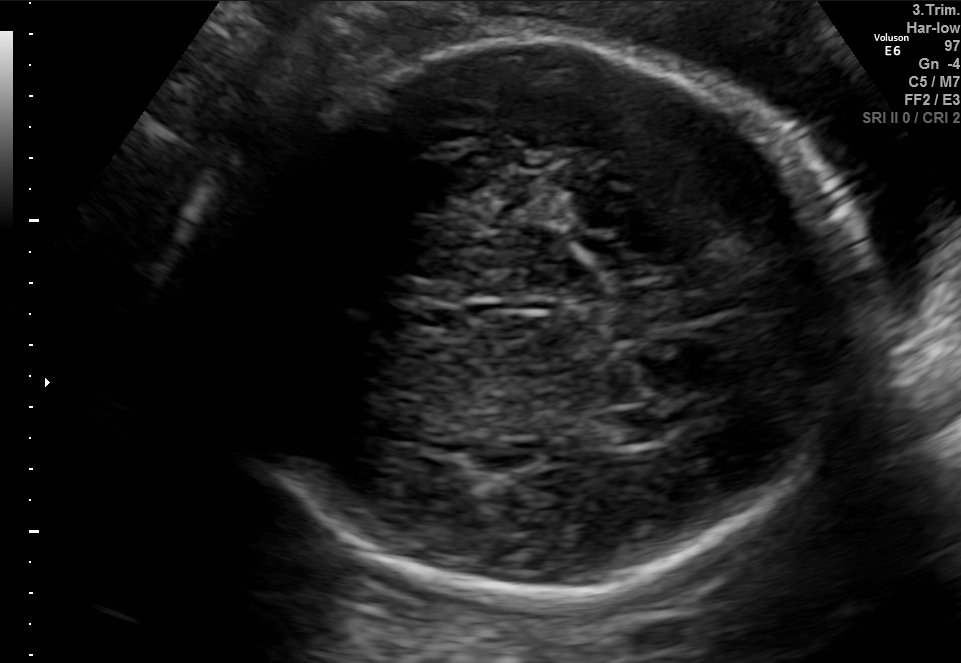
In this fetal brain, trans-thalamic plane, give the bounding box of the fetal head.

[221,34,858,597]